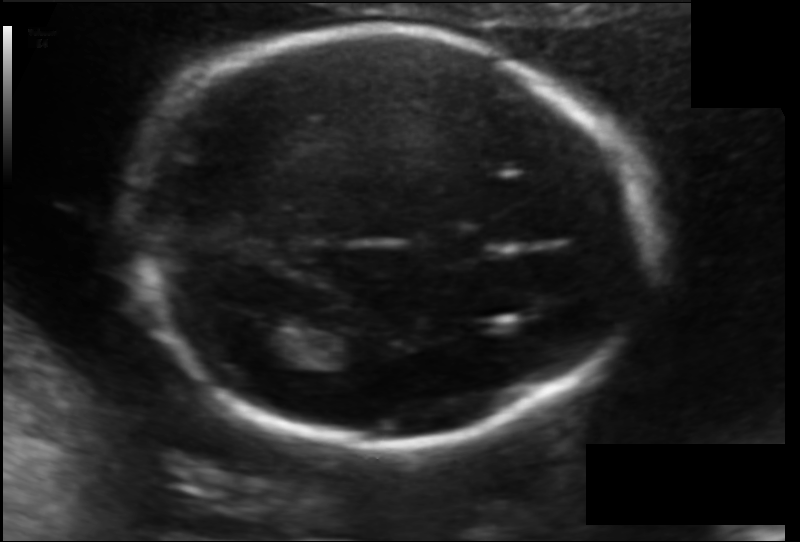
Fetal head ultrasound. Image width: 91.4 mm. Where is the cavum septum pellucidum?

CSP bounding box: [421,228,482,261]